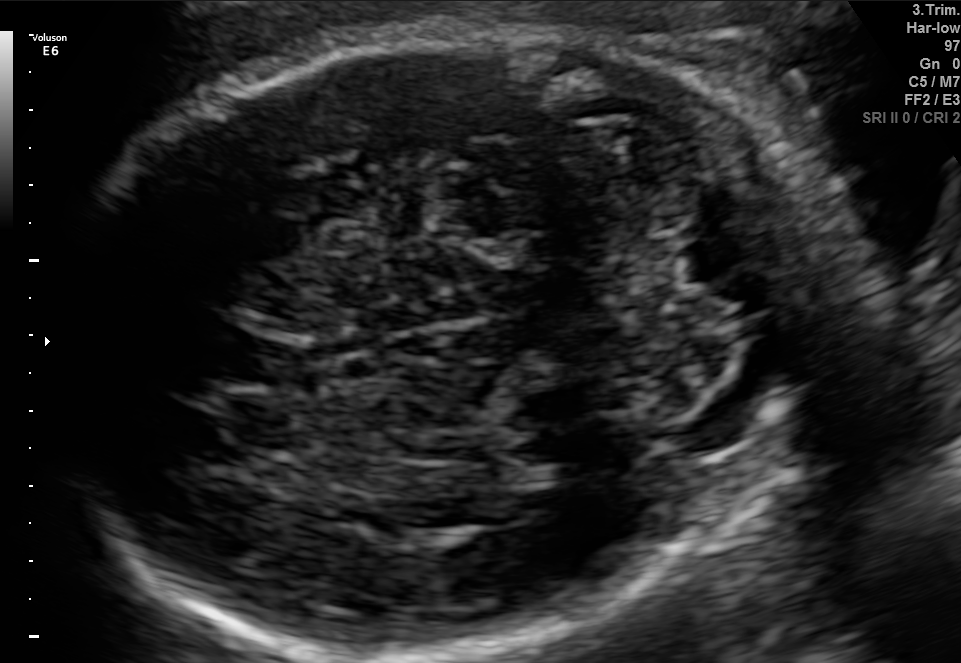
In this fetal brain, trans-cerebellum plane, give the bounding box of the fetal head.

[51,25,860,648]